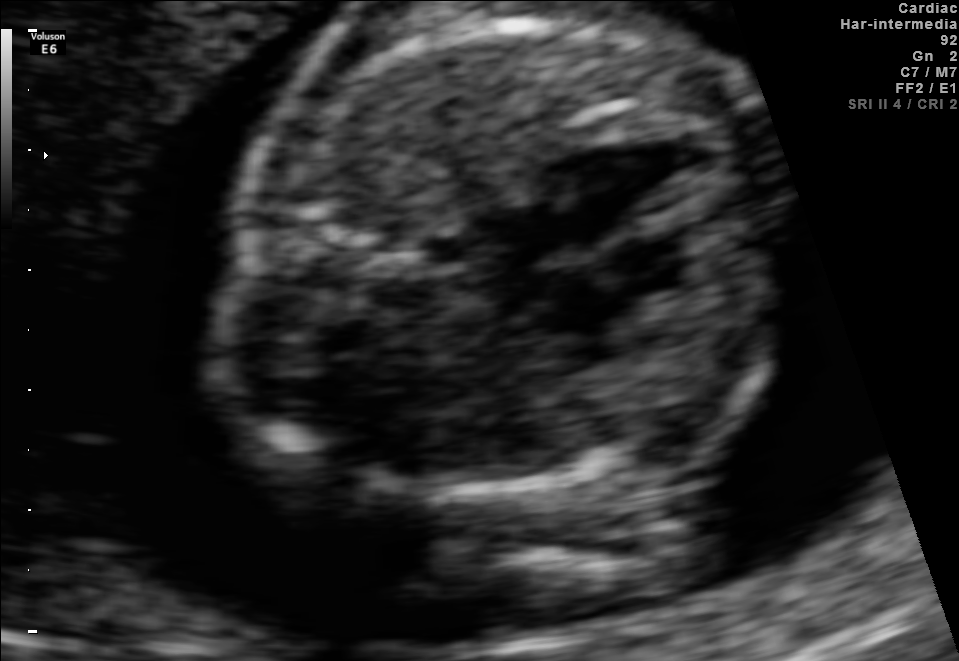
This is a 2D ultrasound frame. Does it show fetal abdomen, fetal brain, fetal femur, fetal thorax, maternal cervix, or other? If it's fetal brain and one of the three standard brain planes (trans-thalamic, trans-cerebellum, trans-ventricular), name which.

Fetal thorax